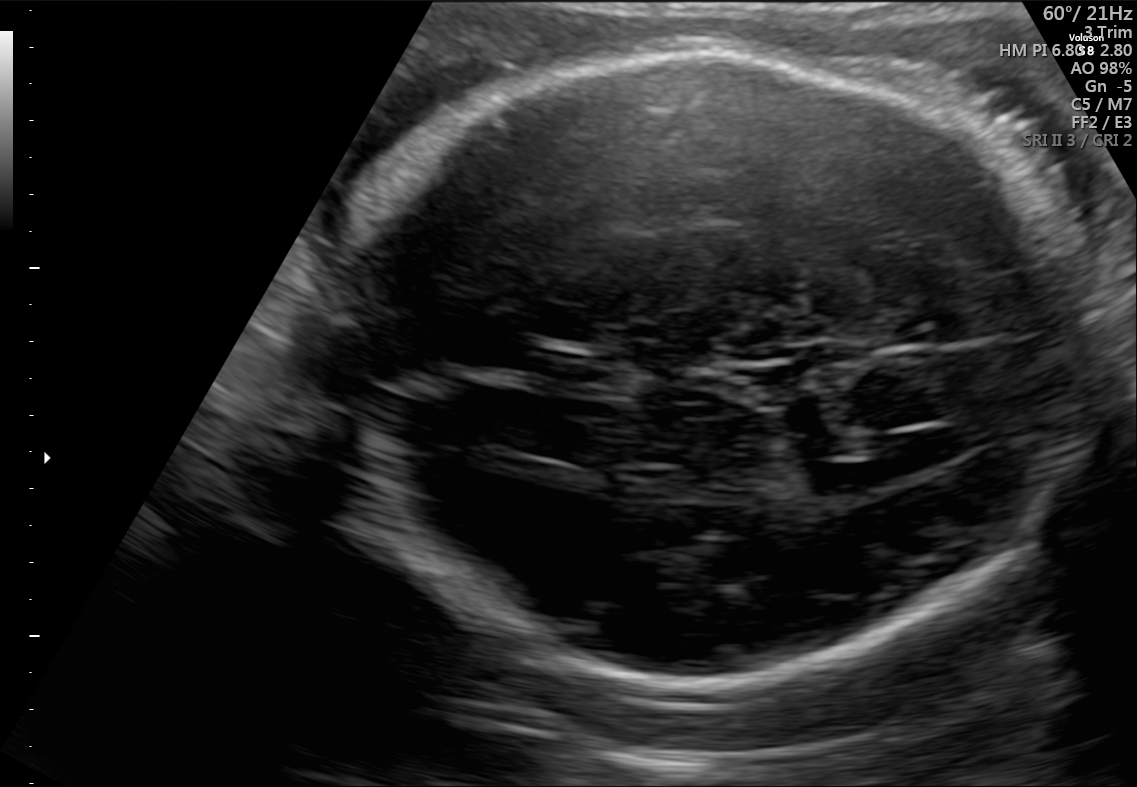
In this fetal brain, trans-ventricular plane, give the bounding box of the fetal head.

[315,39,1118,700]